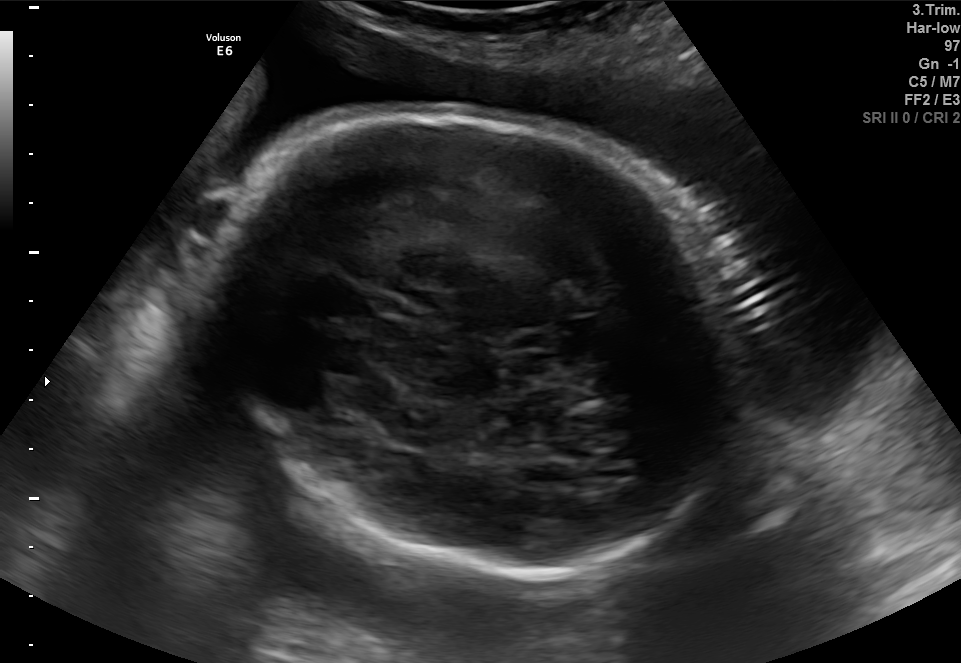
In this fetal brain, trans-thalamic plane, give the bounding box of the fetal head.

[190,107,763,578]